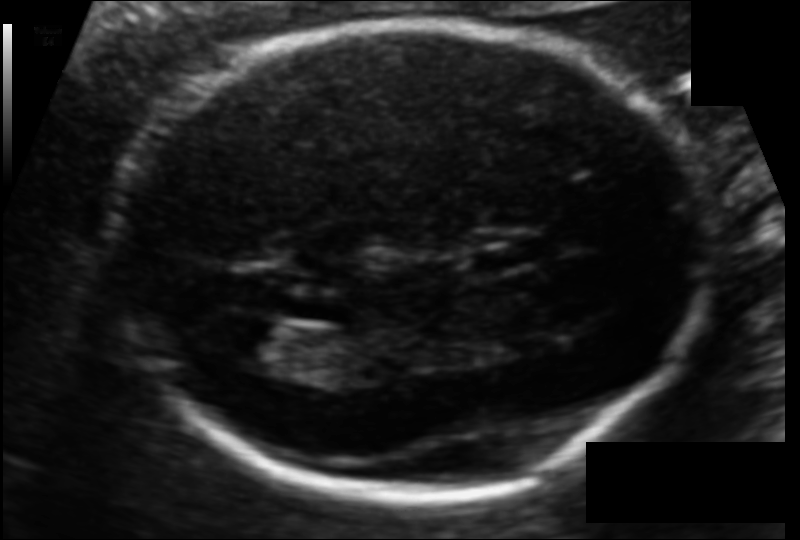
Fetal head ultrasound. Image width: 85.1 mm. Give [x1,y1,x2,y2] bounding boxes for each visible structure among: fetal head, CSP, LV.

Head: [118,21,707,491]
CSP: [462,231,544,279]
Lateral ventricle: [210,312,305,379]